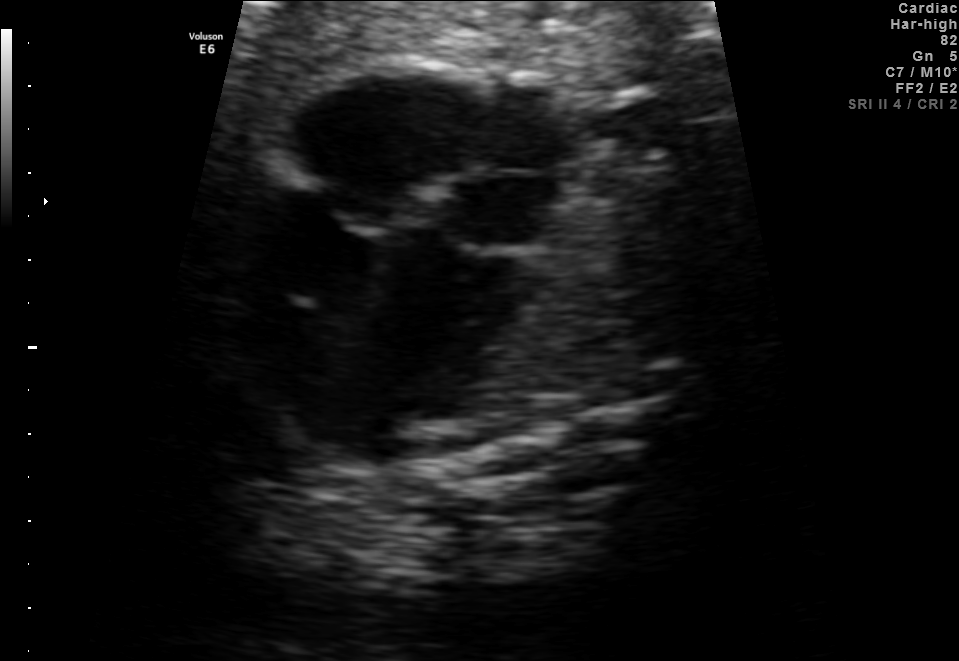
Which standard ultrasound plane is shown: fetal abdomen, fetal brain, fetal femur, fetal thorax, maternal cervix, or other? If it's fetal brain and one of the three standard brain planes (trans-thalamic, trans-cerebellum, trans-ventricular), name which.

Fetal thorax